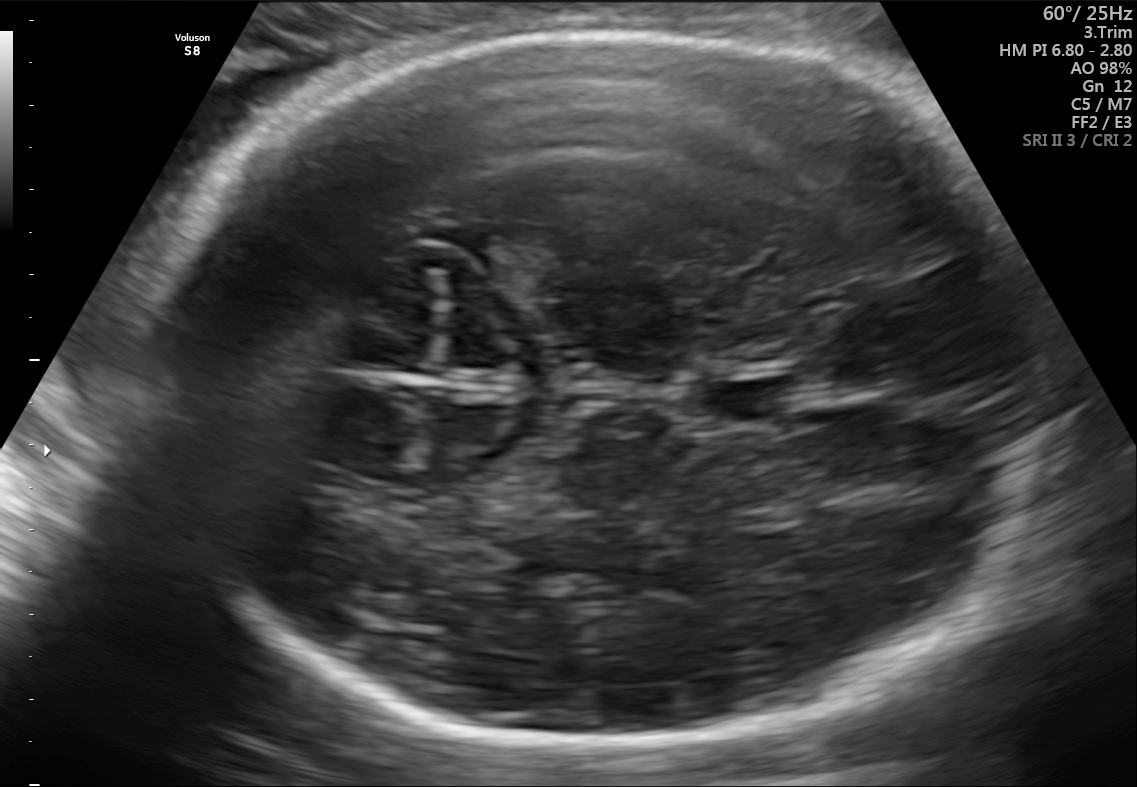
Fetal brain, trans-thalamic plane. Give [x1,y1,x2,y2] bounding boxes for each visible structure among: fetal head, CSP, LV.

Head: [120,29,1055,749]
CSP: [703,372,804,426]